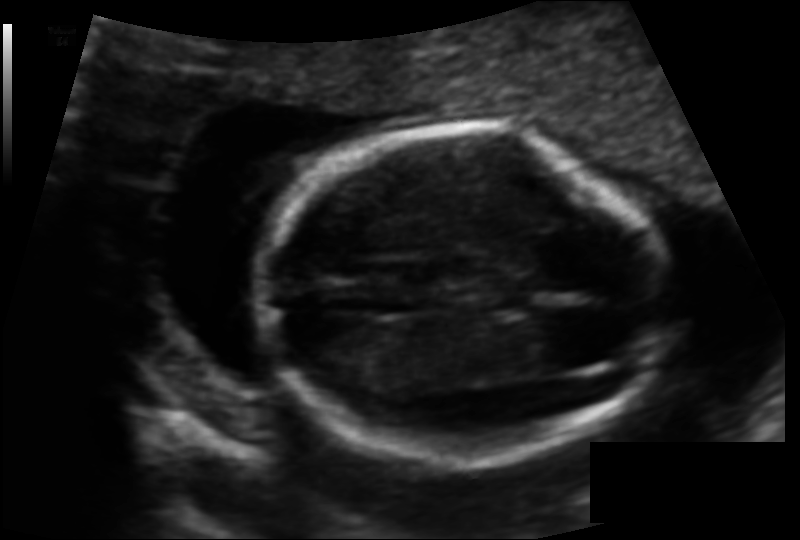
In this fetal head ultrasound, give bounding boxes for the head outline, cavum septum pellucidum (CSP), and lateral ventricle (LV), where visible. Image width: 81.7 mm.

Head: [263,127,666,463]
CSP: [486,283,530,312]